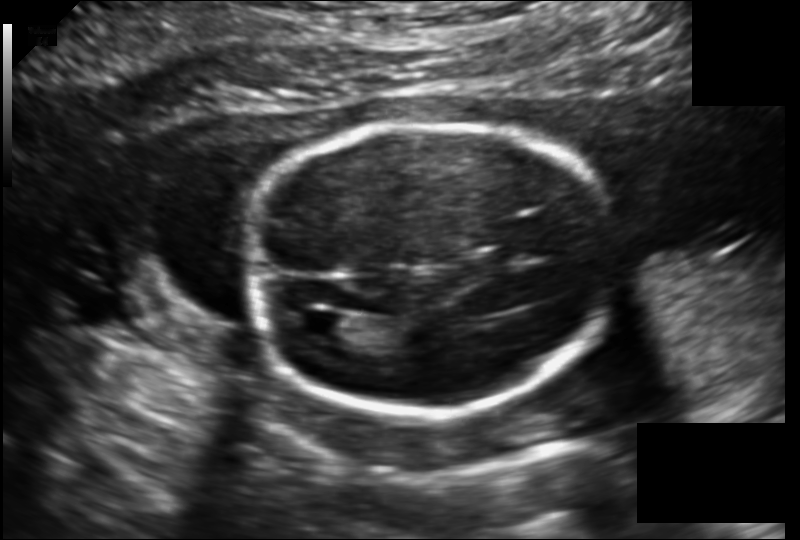
Fetal head ultrasound. Image width: 119.0 mm. Locate the fetal head.

Head: [252,123,613,413]